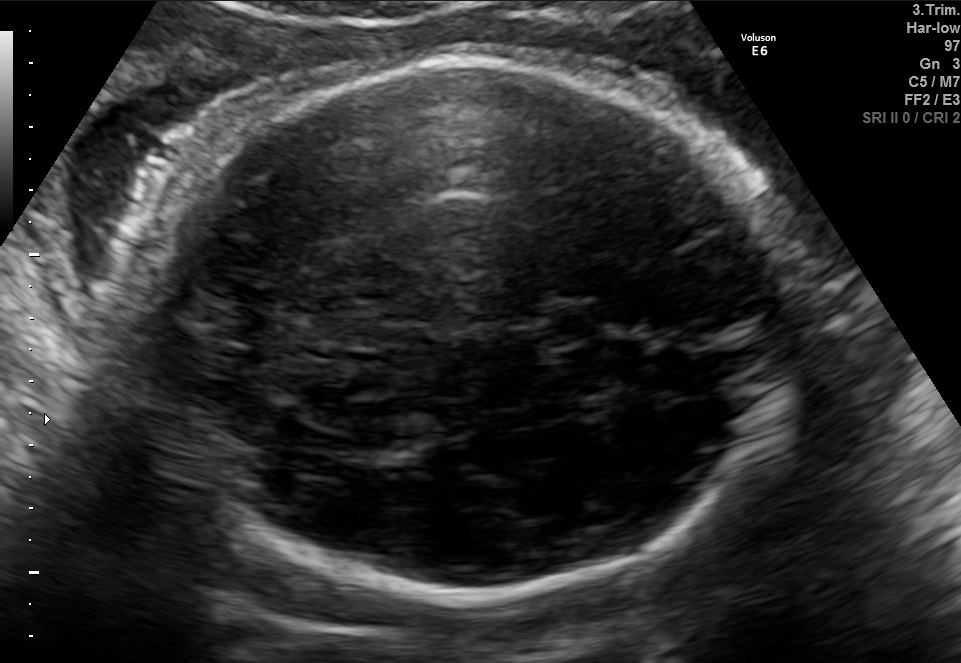
In this fetal brain, trans-thalamic plane, give the bounding box of the fetal head.

[130,63,797,598]